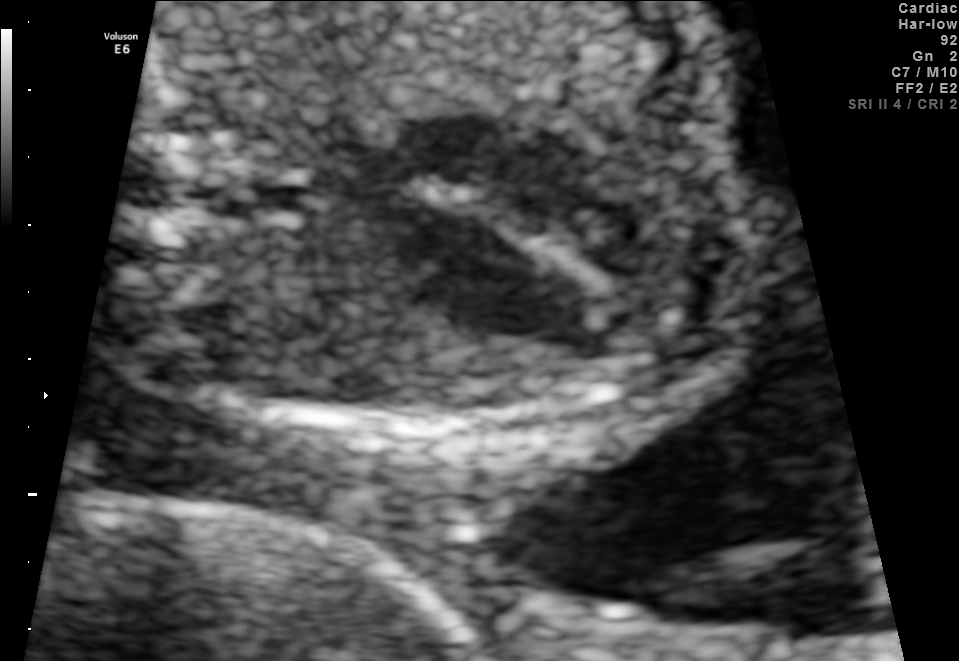
Which standard ultrasound plane is shown: fetal abdomen, fetal brain, fetal femur, fetal thorax, maternal cervix, or other? If it's fetal brain and one of the three standard brain planes (trans-thalamic, trans-cerebellum, trans-ventricular), name which.

Fetal thorax